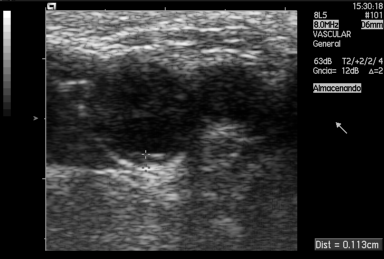
Identify the standard plane in this ultrasound image: fetal abdomen, fetal brain, fetal femur, fetal thorax, maternal cervix, or other. If it's fetal brain and one of the three standard brain planes (trans-thalamic, trans-cerebellum, trans-ventricular), name which.

Other